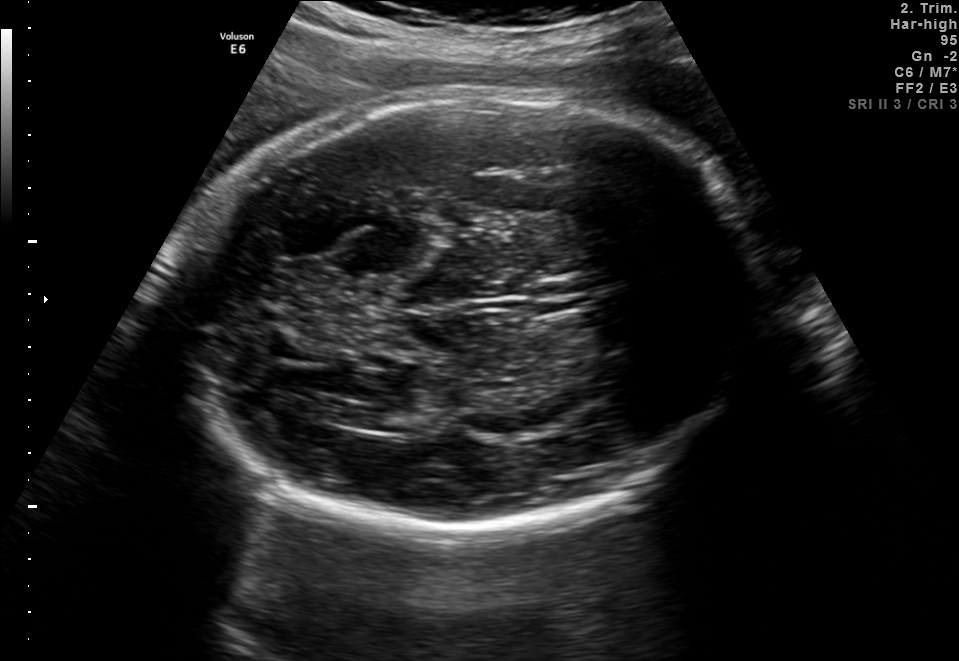
Fetal brain, trans-ventricular plane. Locate the fetal head and, if visible, the cavum septum pellucidum (CSP) and lateral ventricle (LV). Give bounding boxes as [x1,y1,x2,y2].

Head: [172,85,775,536]
CSP: [524,272,603,318]